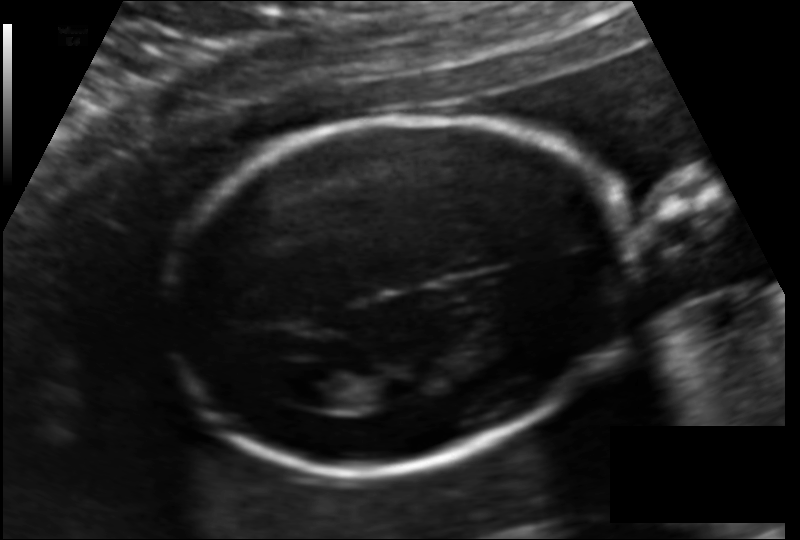
Fetal head ultrasound. Image width: 101.5 mm. Give [x1,y1,x2,y2] bounding boxes for each visible structure among: fetal head, CSP, LV.

Head: [161,117,634,469]
Lateral ventricle: [287,367,352,410]